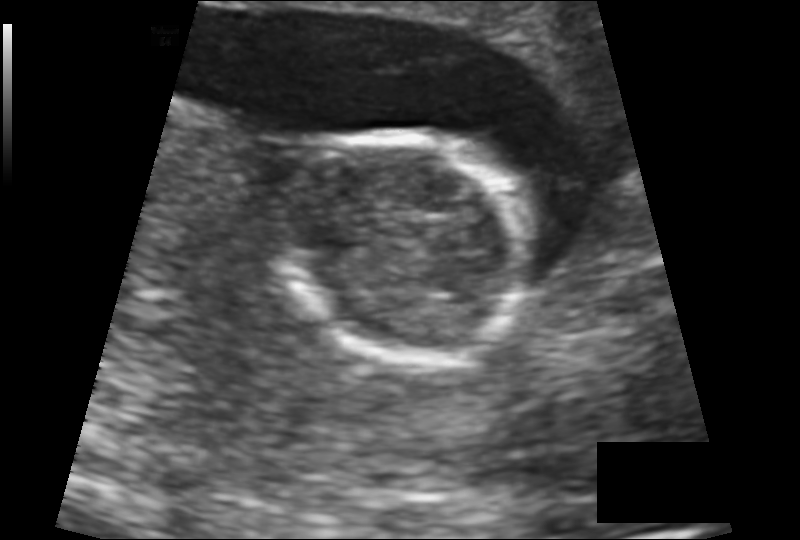
In this fetal head ultrasound, give the bounding box of the fetal head. Image width: 109.7 mm.

[273,133,532,361]